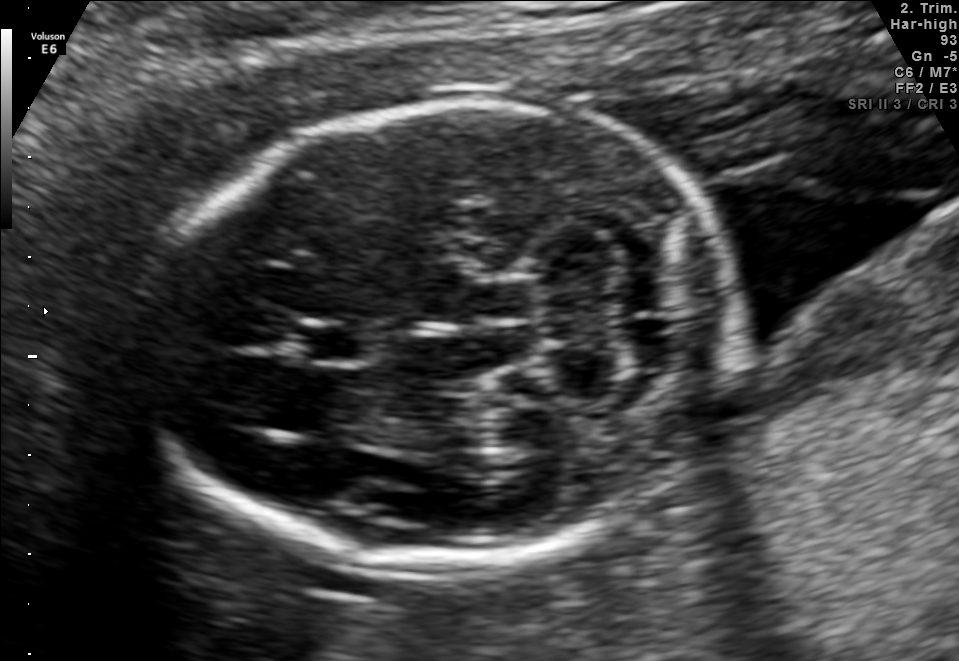
Fetal brain, trans-cerebellum plane. Give [x1,y1,x2,y2] bounding boxes for each visible structure among: fetal head, CSP, LV.

Head: [152,103,733,564]
CSP: [299,319,376,364]